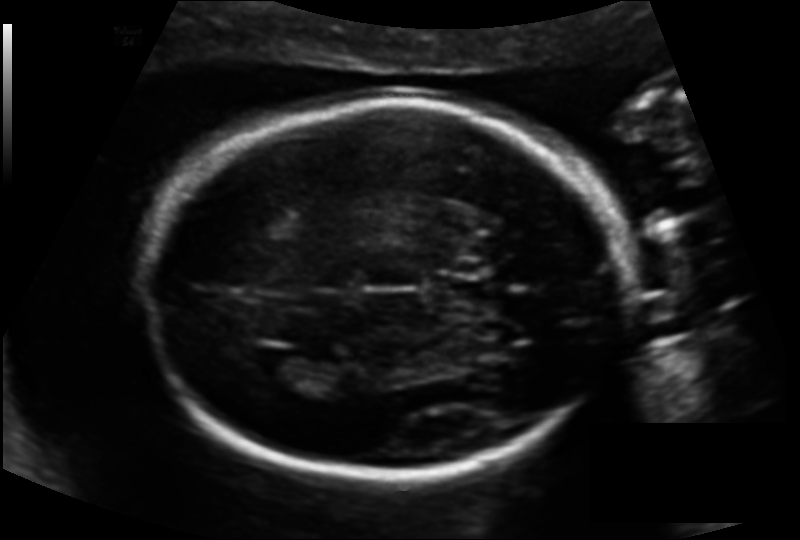
Fetal head ultrasound. Image width: 107.7 mm. Give [x1,y1,x2,y2] bounding boxes for each visible structure among: fetal head, CSP, LV.

Head: [143,101,631,476]
Lateral ventricle: [241,338,315,392]